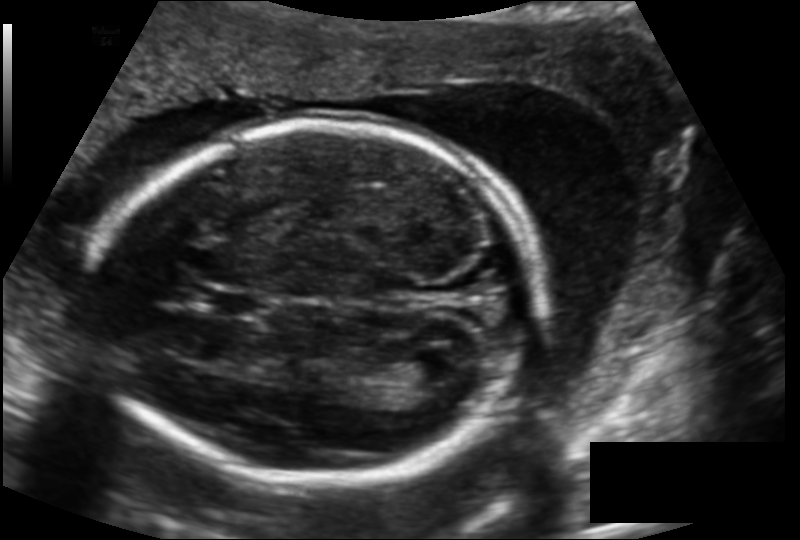
In this fetal head ultrasound, give the bounding box of the cavum septum pellucidum. Image width: 114.6 mm.

[203,287,266,319]